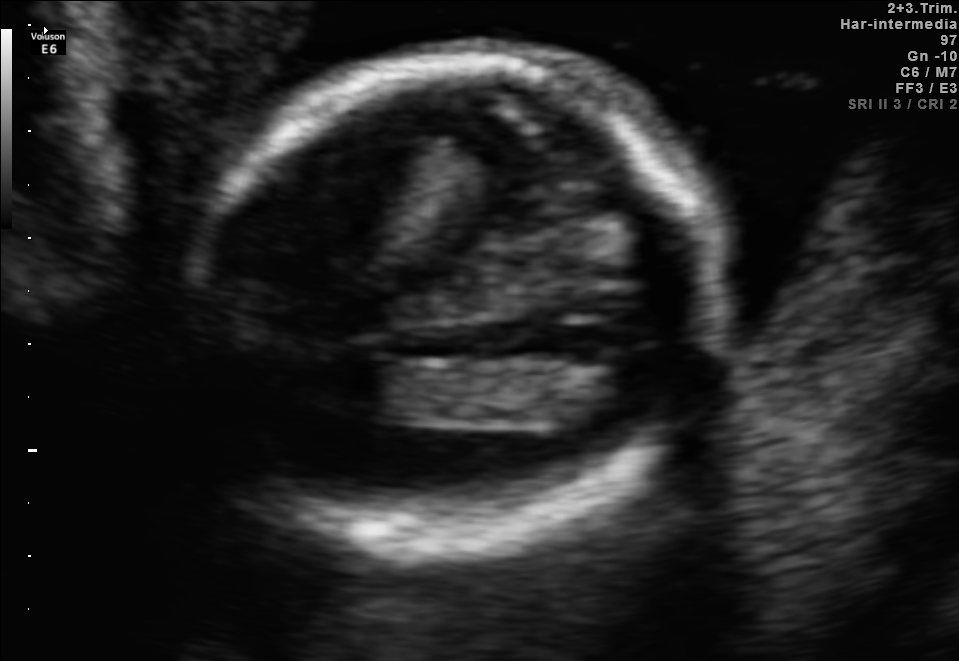
Fetal brain, trans-thalamic plane. Locate the fetal head and, if visible, the cavum septum pellucidum (CSP) and lateral ventricle (LV). Give bounding boxes as [x1,y1,x2,y2].

Head: [181,57,720,538]